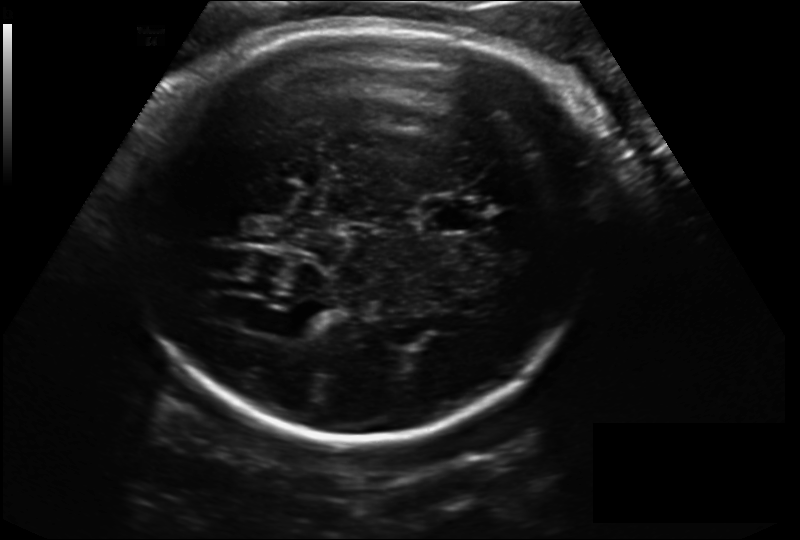
Estimate the fetal head circumference from this 2D ultrasound. Image width: 158.7 mm.

Head circumference: 282.8 mm.